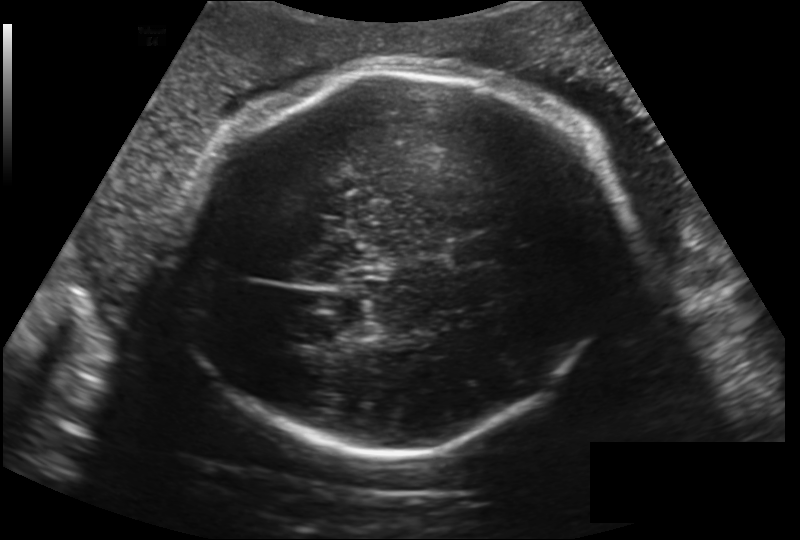
Estimate the fetal head circumference from this 2D ultrasound. Image width: 179.4 mm.

Head circumference: 303.2 mm.